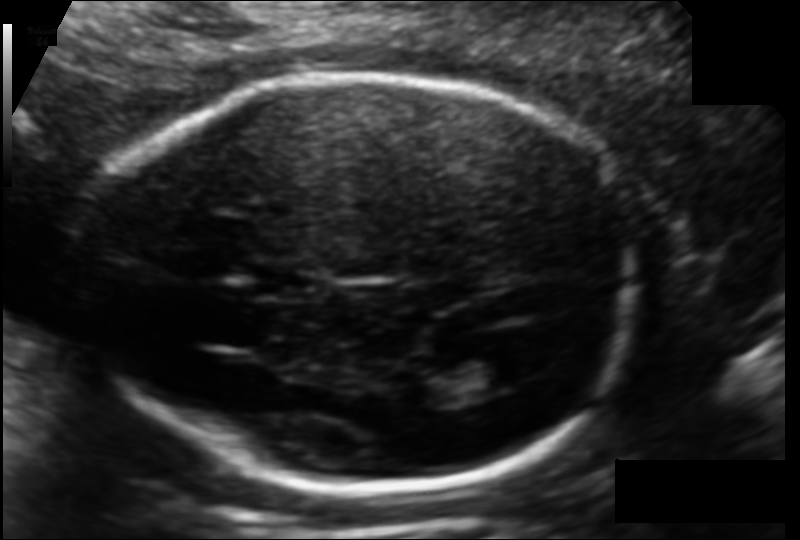
Estimate the fetal head circumference from this 2D ultrasound.

Head circumference: 181.2 mm (image width 90.5 mm).